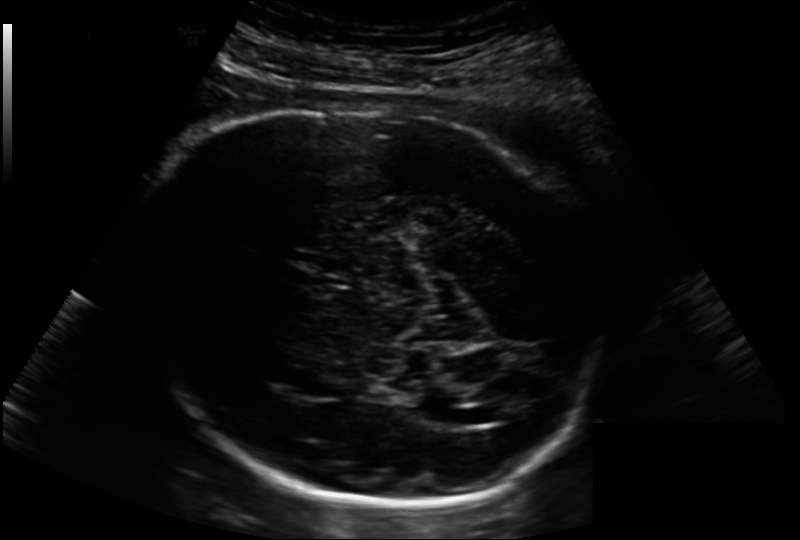
Estimate the fetal head circumference from this 2D ultrasound.

Head circumference: 284.2 mm (image width 161.6 mm).